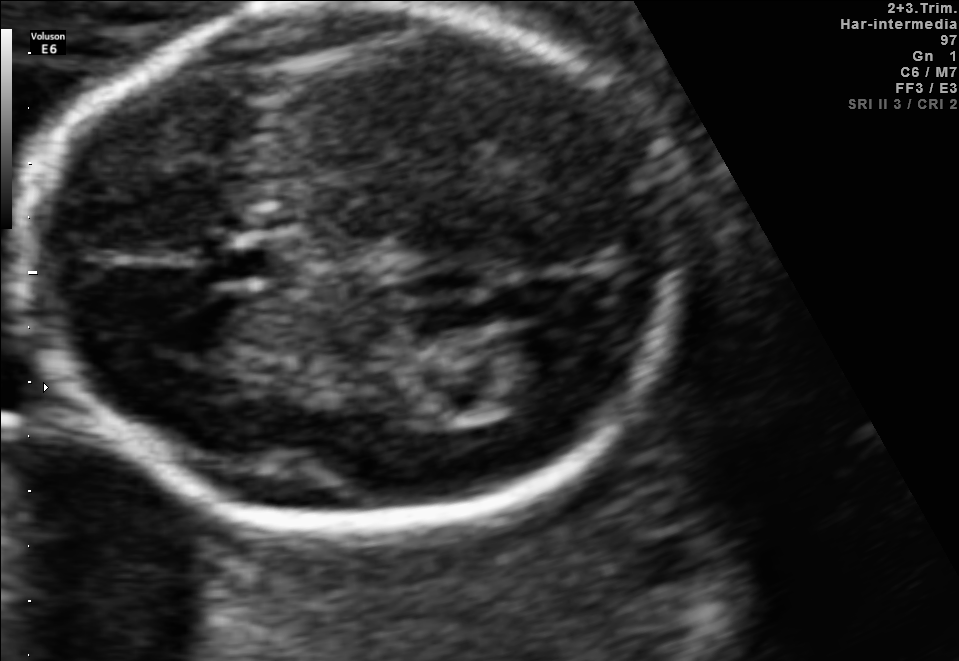
Fetal brain, trans-thalamic plane. Locate the fetal head and, if visible, the cavum septum pellucidum (CSP) and lateral ventricle (LV). Give bounding boxes as [x1,y1,x2,y2].

Head: [16,3,687,546]
CSP: [204,233,303,287]
Lateral ventricle: [475,326,581,410]